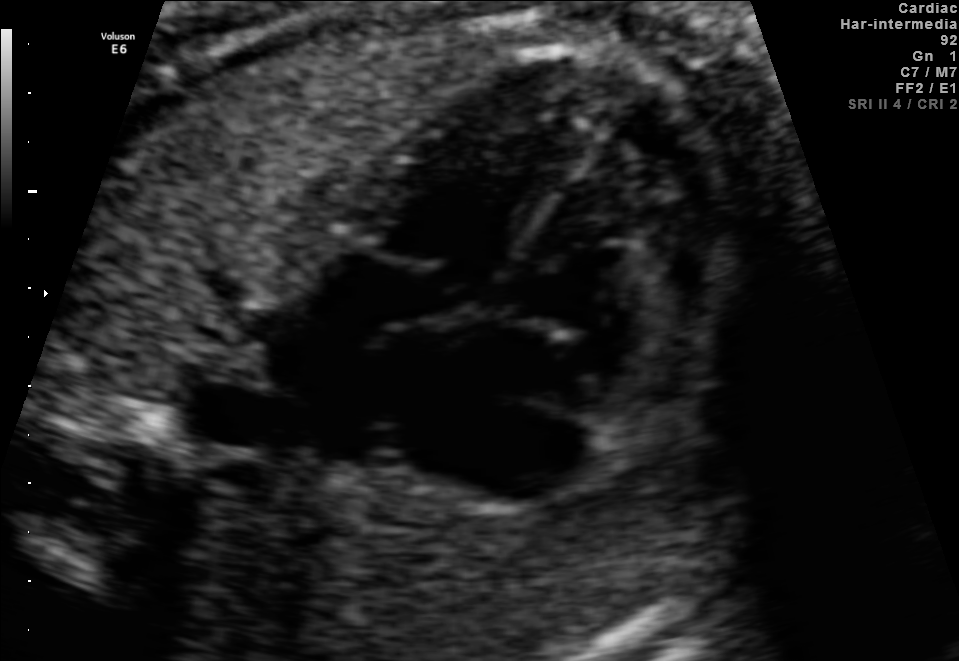
This is a 2D ultrasound frame. Does it show fetal abdomen, fetal brain, fetal femur, fetal thorax, maternal cervix, or other? If it's fetal brain and one of the three standard brain planes (trans-thalamic, trans-cerebellum, trans-ventricular), name which.

Fetal thorax